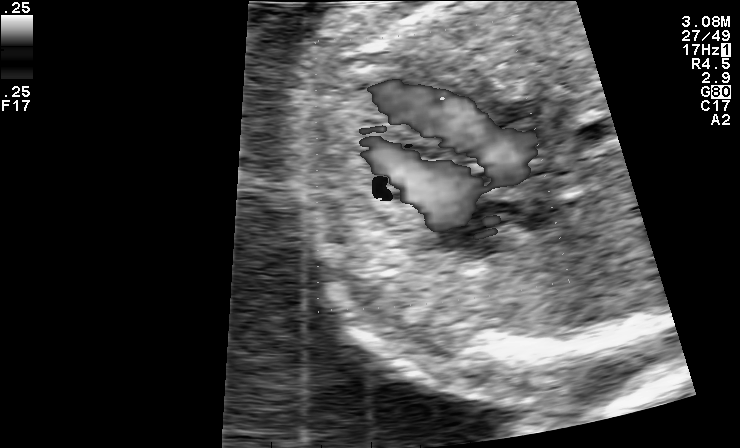
This is a 2D ultrasound frame. Does it show fetal abdomen, fetal brain, fetal femur, fetal thorax, maternal cervix, or other? If it's fetal brain and one of the three standard brain planes (trans-thalamic, trans-cerebellum, trans-ventricular), name which.

Other